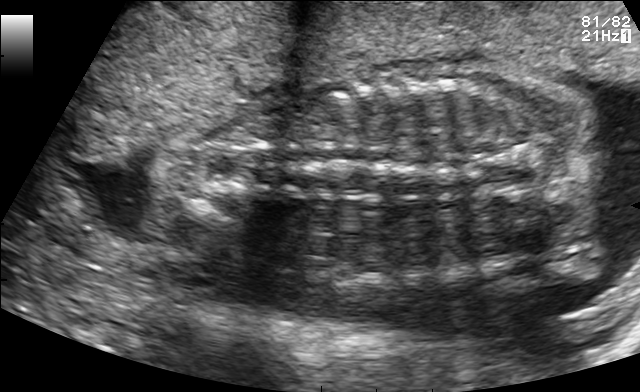
Classify this ultrasound image as one of these — fetal abdomen, fetal brain, fetal femur, fetal thorax, maternal cervix, or other. If it's fetal brain and one of the three standard brain planes (trans-thalamic, trans-cerebellum, trans-ventricular), name which.

Other